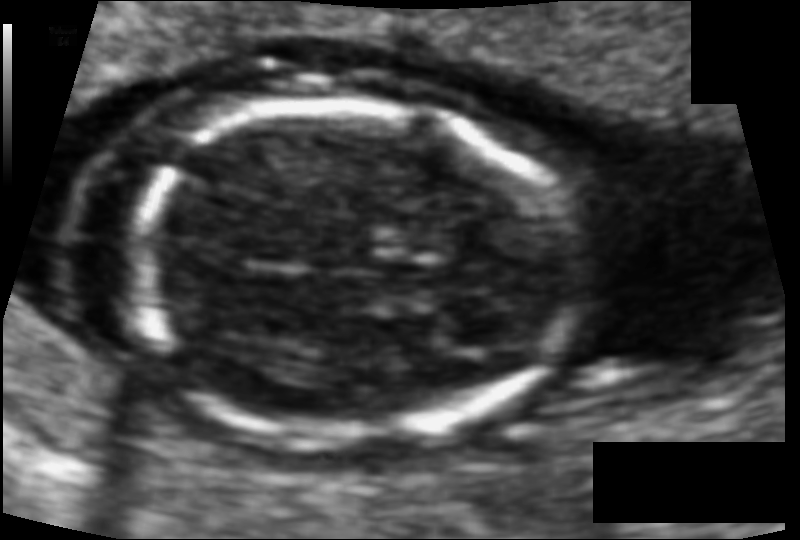
Fetal head ultrasound. Image width: 65.1 mm. Locate the fetal head.

Head: [132,101,570,437]